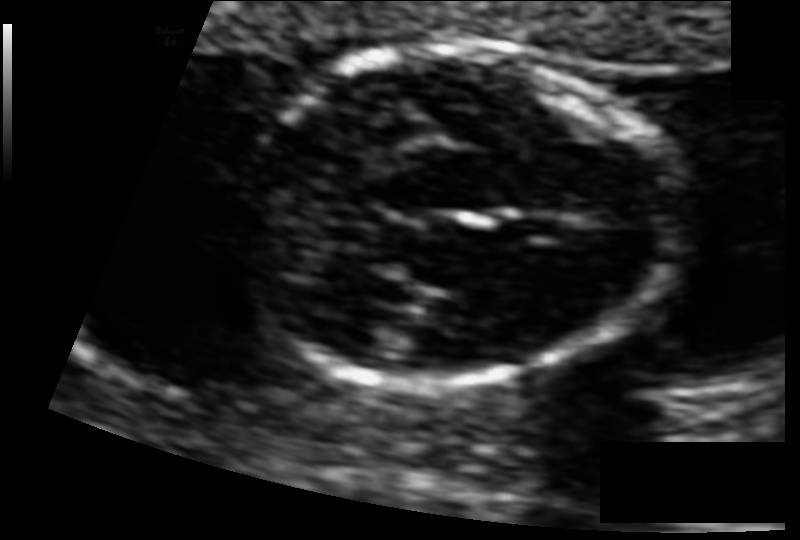
Fetal head ultrasound. Image width: 58.4 mm. Give [x1,y1,x2,y2] bounding boxes for each visible structure among: fetal head, CSP, LV.

Head: [240,48,677,390]
CSP: [503,212,559,242]